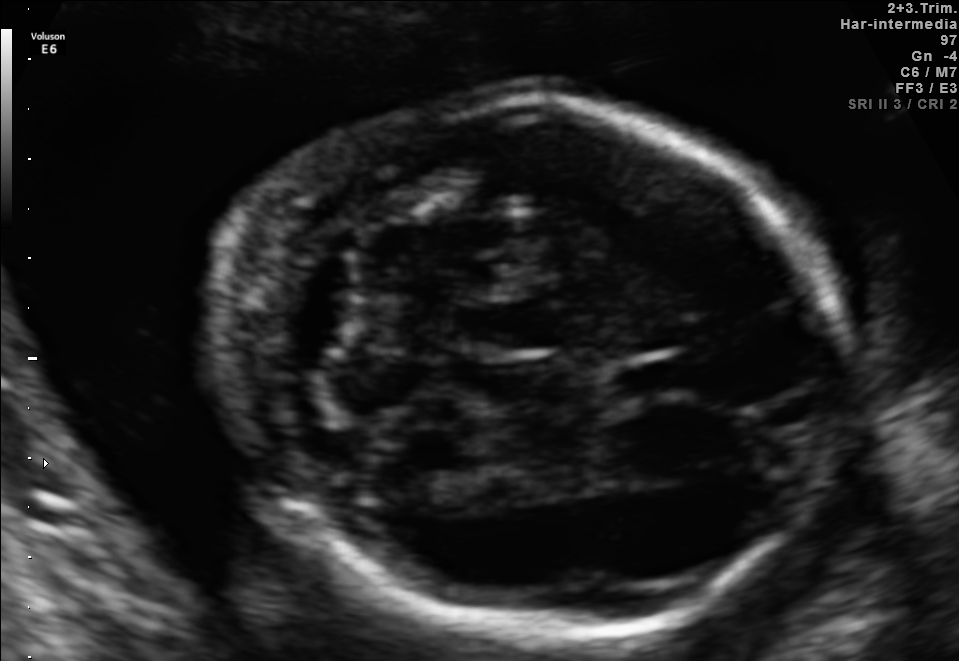
In this fetal brain, trans-cerebellum plane, give bounding boxes for the head outline, cavum septum pellucidum (CSP), and lateral ventricle (LV), where visible.

Head: [216,94,833,645]
CSP: [608,348,696,410]